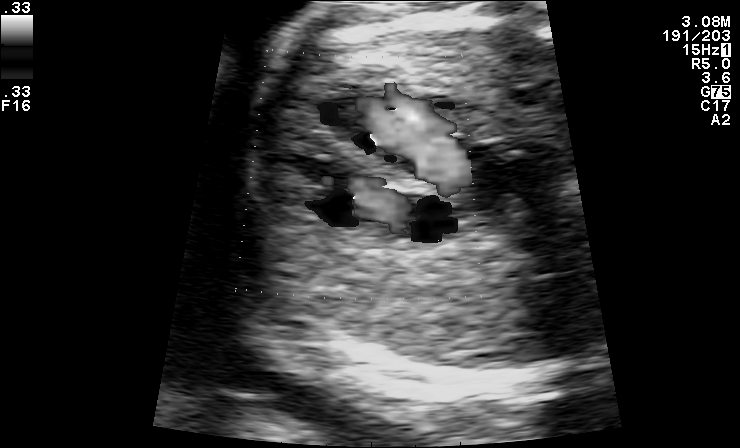
This is a 2D ultrasound frame. Does it show fetal abdomen, fetal brain, fetal femur, fetal thorax, maternal cervix, or other? If it's fetal brain and one of the three standard brain planes (trans-thalamic, trans-cerebellum, trans-ventricular), name which.

Other